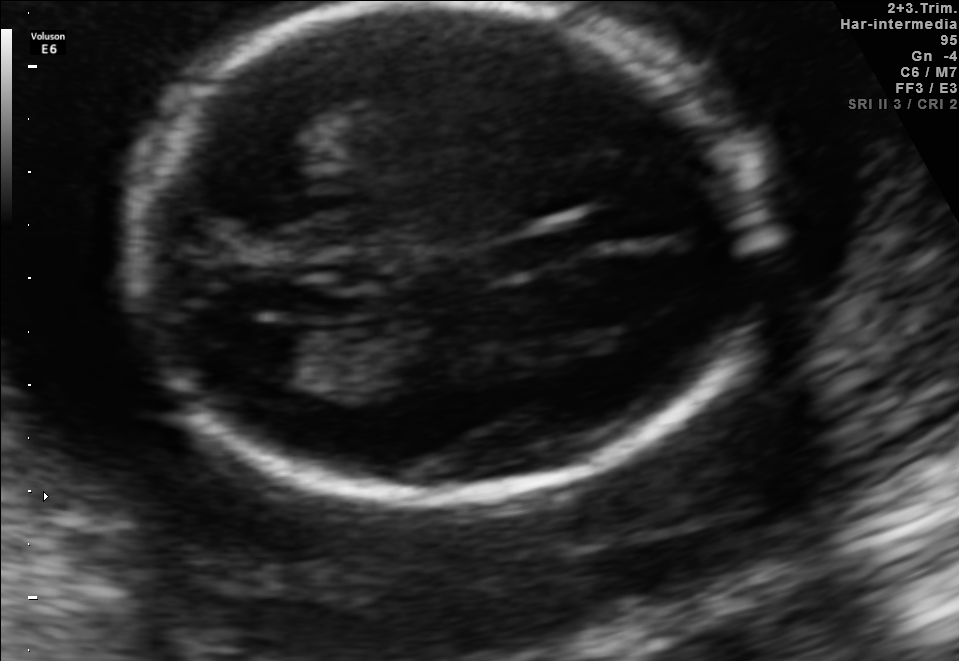
In this fetal brain, trans-ventricular plane, give bounding boxes for the head outline, cavum septum pellucidum (CSP), and lateral ventricle (LV), where visible.

Head: [109,4,788,507]
Lateral ventricle: [222,319,311,380]